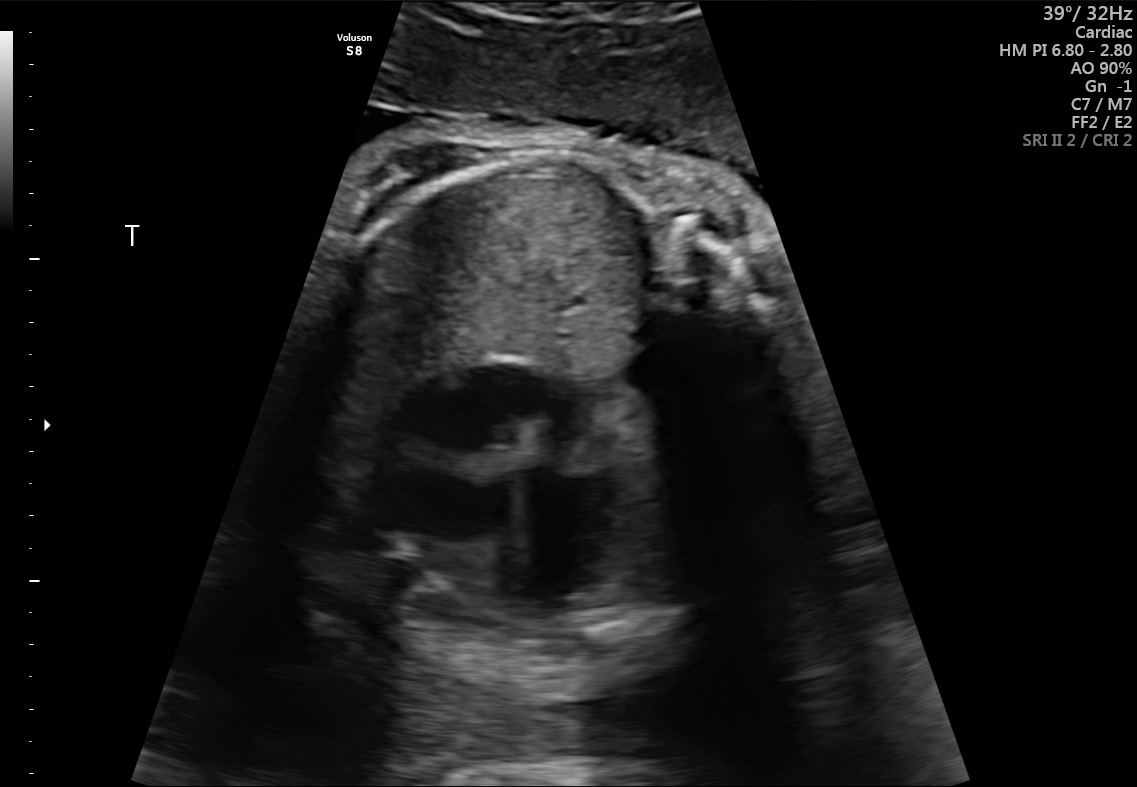
Which standard ultrasound plane is shown: fetal abdomen, fetal brain, fetal femur, fetal thorax, maternal cervix, or other? If it's fetal brain and one of the three standard brain planes (trans-thalamic, trans-cerebellum, trans-ventricular), name which.

Fetal thorax